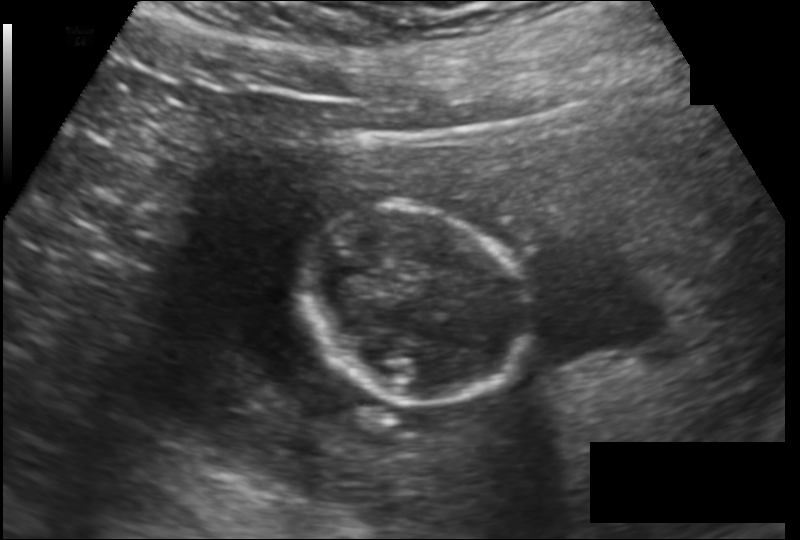
In this fetal head ultrasound, give the bounding box of the fetal head. Image width: 119.2 mm.

[299,203,527,405]